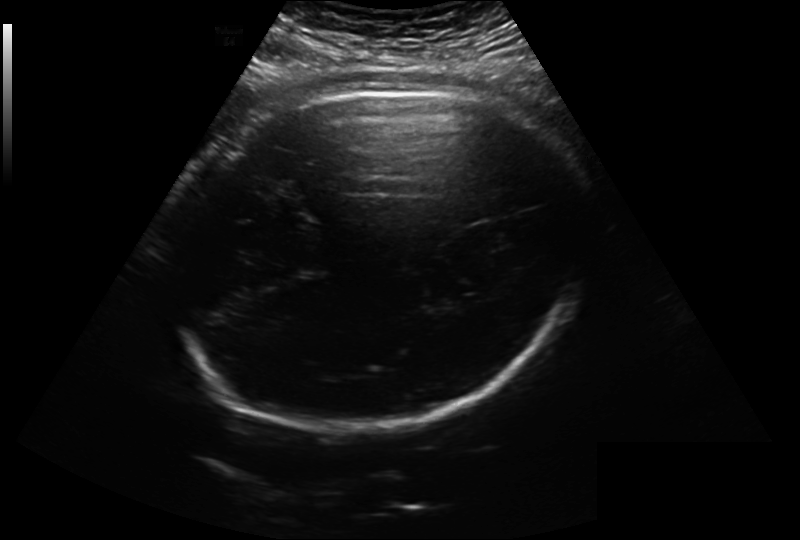
Fetal head ultrasound. Image width: 223.6 mm. Where is the fetal head?

Head bounding box: [164,91,595,426]